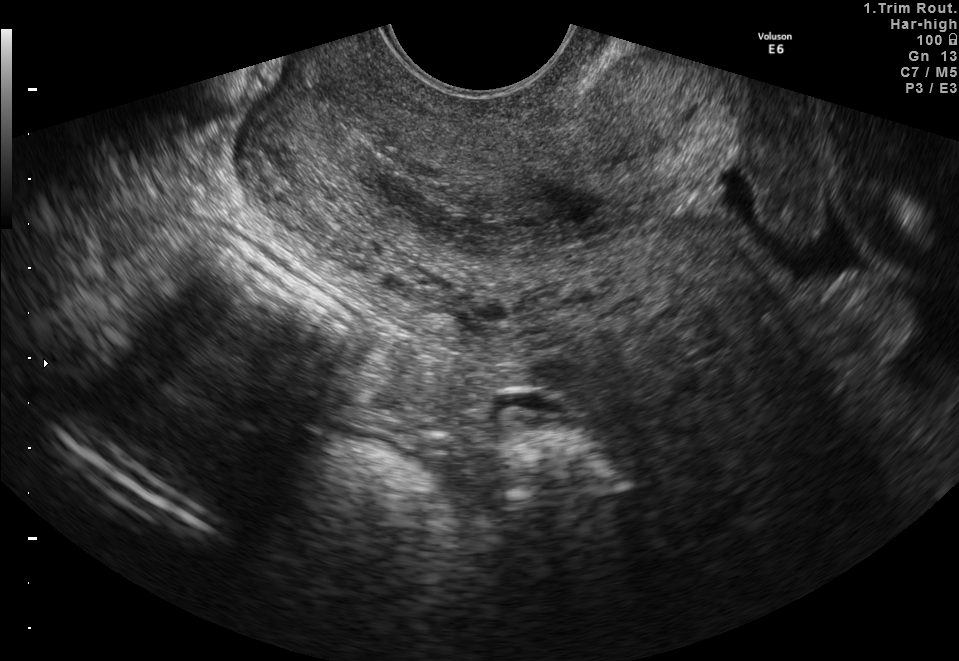
Identify the standard plane in this ultrasound image: fetal abdomen, fetal brain, fetal femur, fetal thorax, maternal cervix, or other. If it's fetal brain and one of the three standard brain planes (trans-thalamic, trans-cerebellum, trans-ventricular), name which.

Maternal cervix